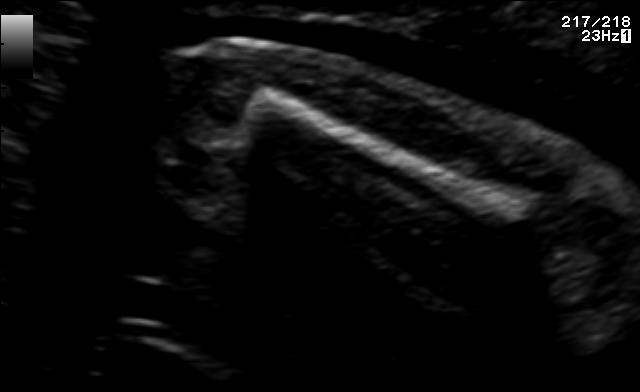
Classify this ultrasound image as one of these — fetal abdomen, fetal brain, fetal femur, fetal thorax, maternal cervix, or other. If it's fetal brain and one of the three standard brain planes (trans-thalamic, trans-cerebellum, trans-ventricular), name which.

Fetal femur